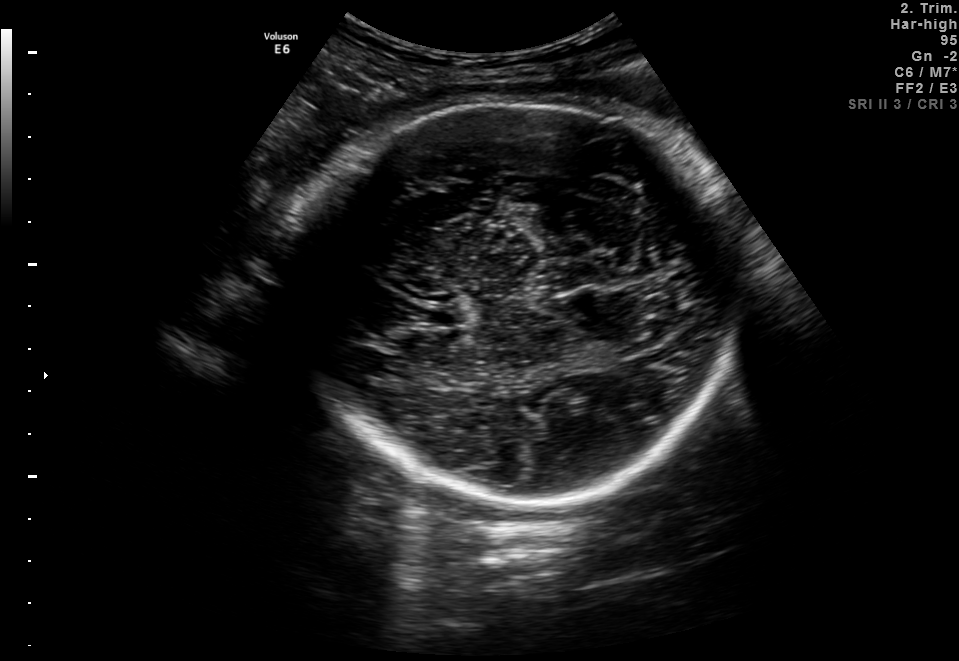
Fetal brain, trans-thalamic plane. Locate the cavum septum pellucidum.

CSP: [413,301,464,331]